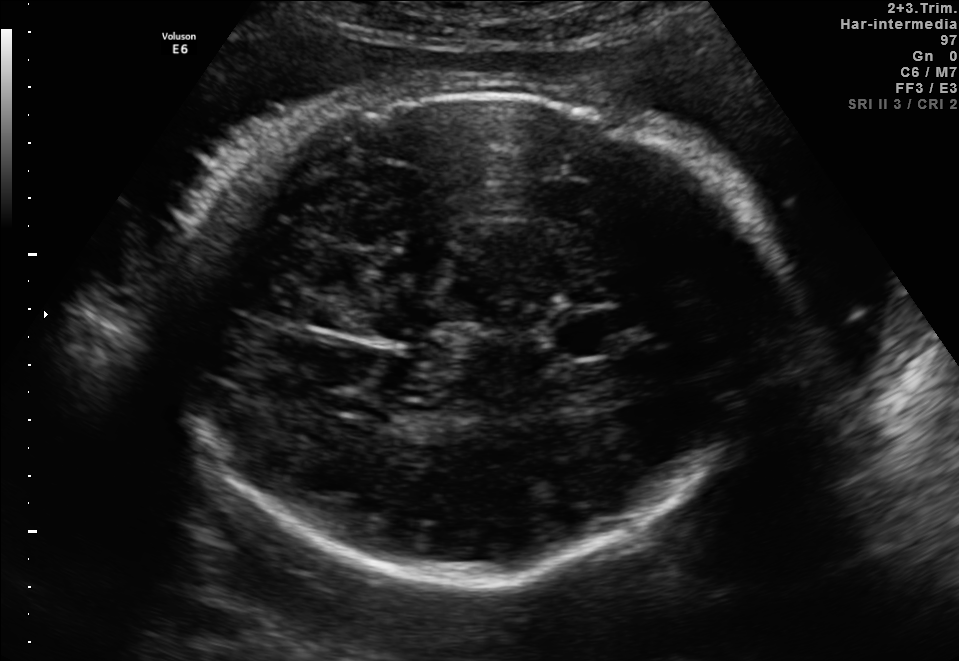
Fetal brain, trans-thalamic plane. Where is the lateral ventricle?

Lateral ventricle bounding box: [314,385,387,425]